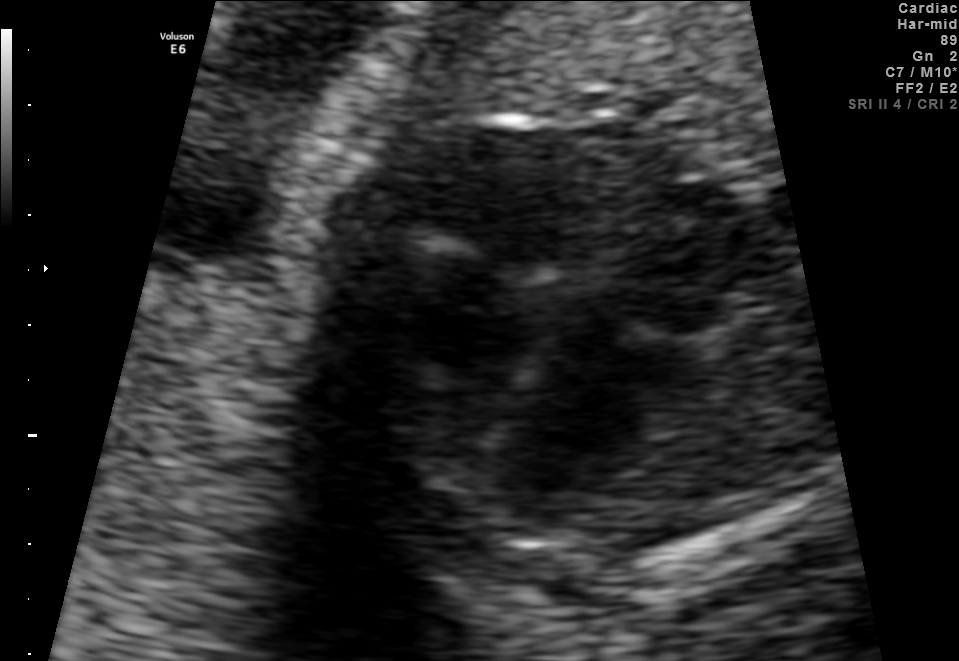
Classify this ultrasound image as one of these — fetal abdomen, fetal brain, fetal femur, fetal thorax, maternal cervix, or other. If it's fetal brain and one of the three standard brain planes (trans-thalamic, trans-cerebellum, trans-ventricular), name which.

Fetal thorax